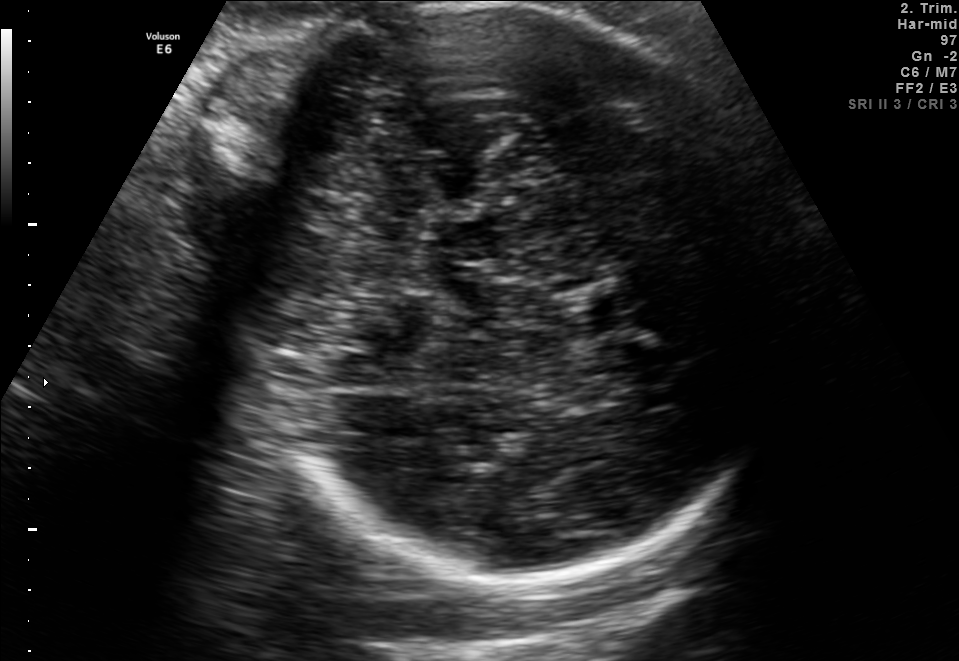
In this fetal brain, trans-thalamic plane, give bounding boxes for the head outline, cavum septum pellucidum (CSP), and lateral ventricle (LV), where visible.

Head: [242,2,775,585]